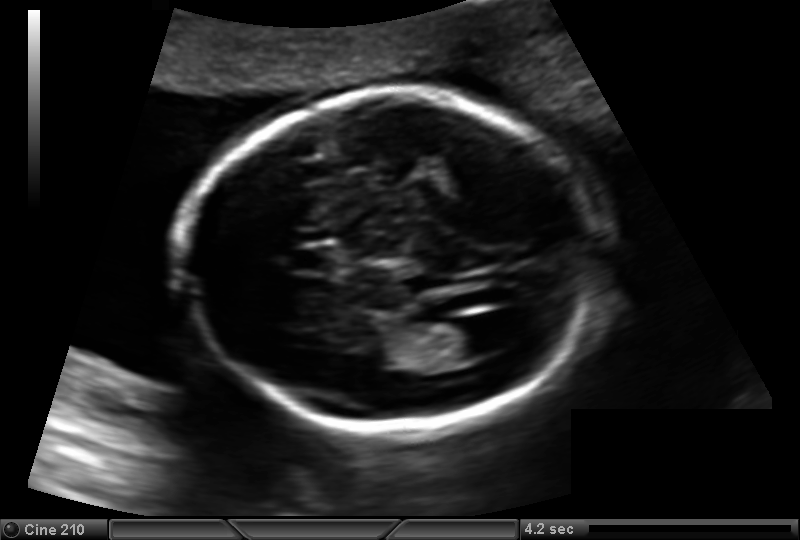
In this fetal head ultrasound, give the bounding box of the lateral ventricle. Image width: 109.7 mm.

[426,314,504,366]